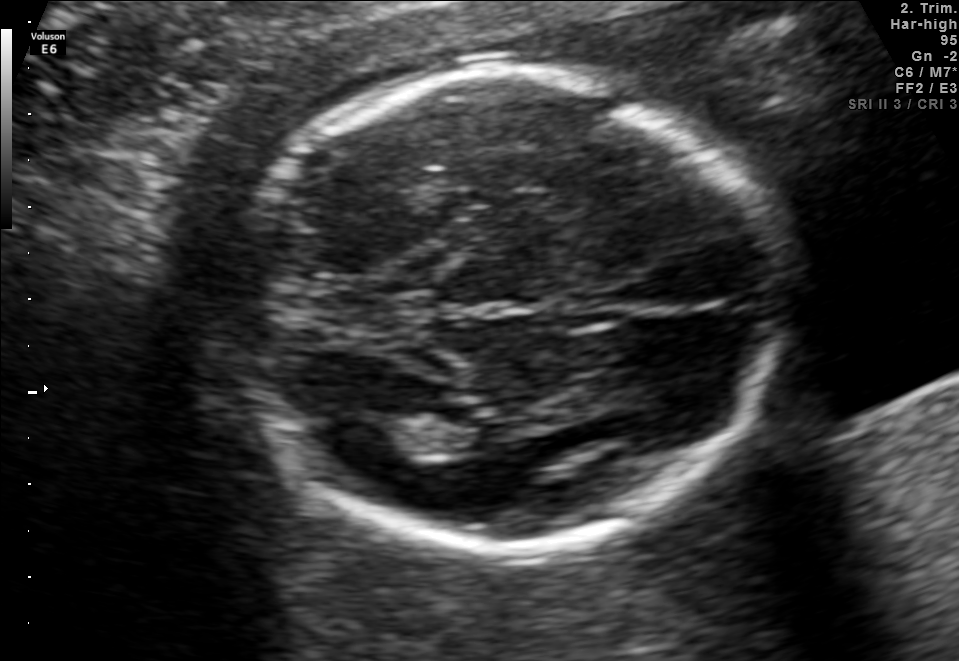
Fetal brain, trans-thalamic plane. Locate the fetal head and, if visible, the cavum septum pellucidum (CSP) and lateral ventricle (LV). Give bounding boxes as [x1,y1,x2,y2].

Head: [228,70,779,541]
Lateral ventricle: [329,415,428,464]